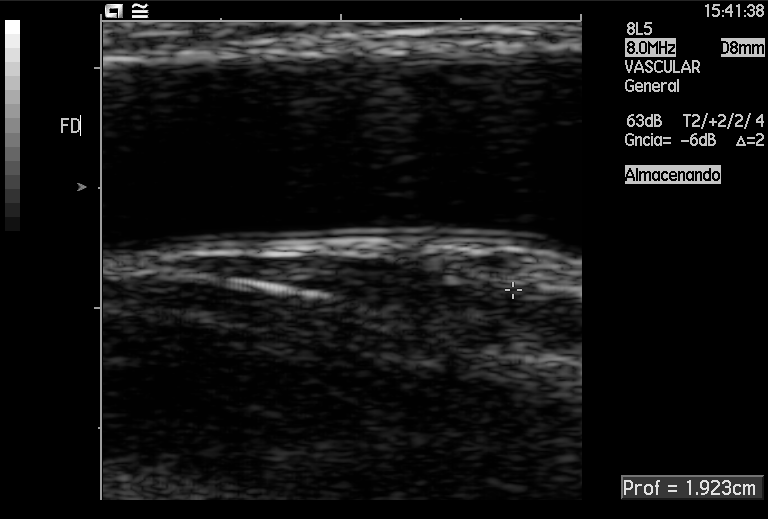
Classify this ultrasound image as one of these — fetal abdomen, fetal brain, fetal femur, fetal thorax, maternal cervix, or other. If it's fetal brain and one of the three standard brain planes (trans-thalamic, trans-cerebellum, trans-ventricular), name which.

Other